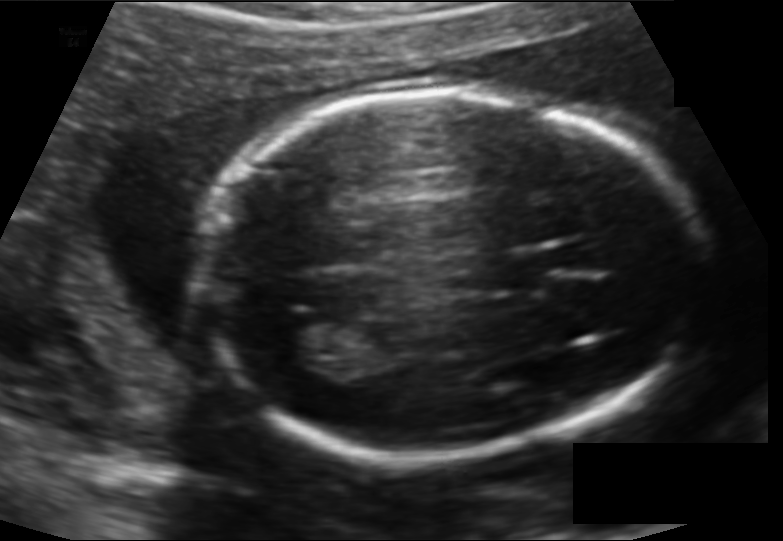
Fetal head ultrasound. Image width: 100.2 mm. Locate the cavum septum pellucidum.

CSP: [483,251,545,292]